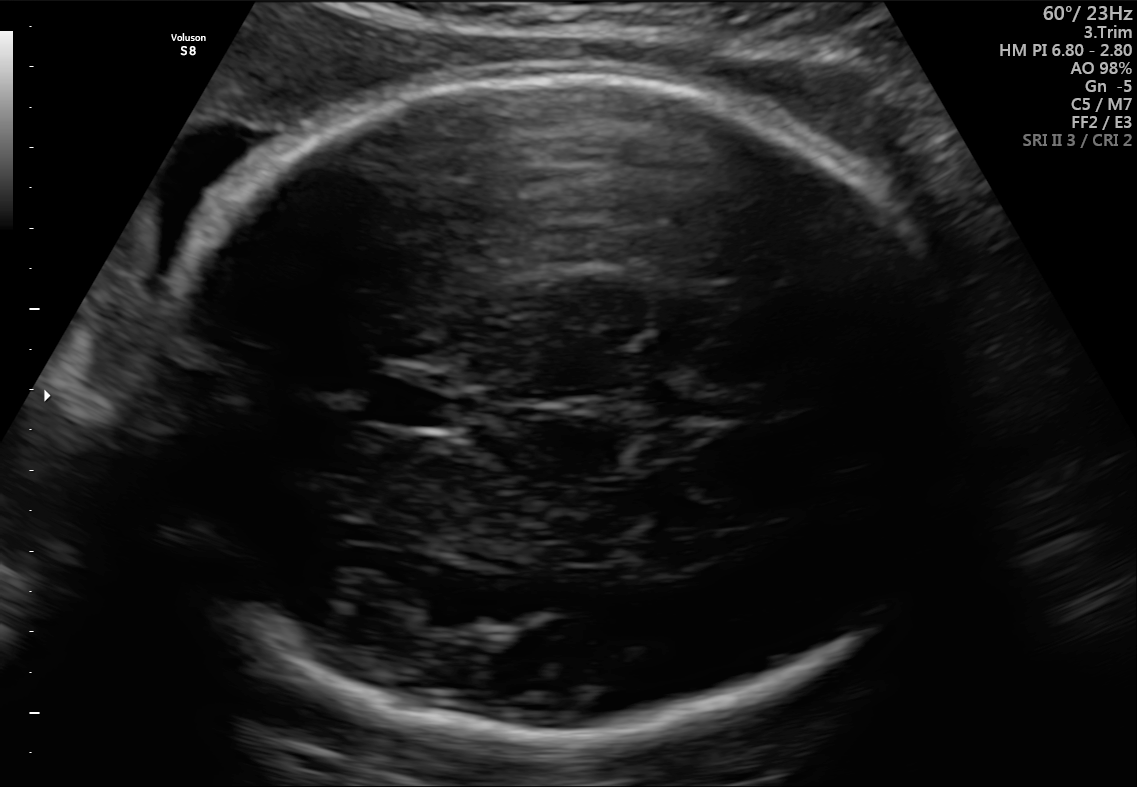
In this fetal brain, trans-thalamic plane, give bounding boxes for the head outline, cavum septum pellucidum (CSP), and lateral ventricle (LV), where visible.

Head: [159,75,964,743]
CSP: [366,376,457,431]